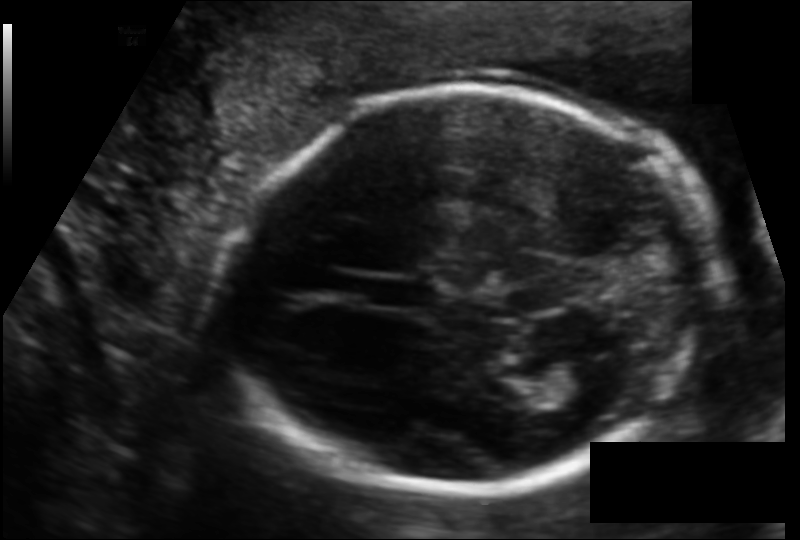
Measure the fetal head circumference shown in this ultrasound image. Image width: 95.3 mm.

Head circumference: 175.6 mm.